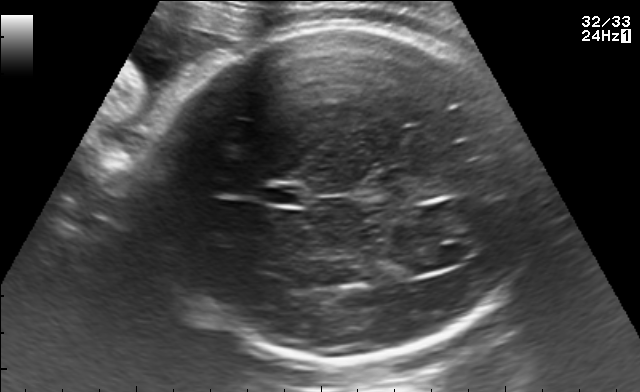
Identify the standard plane in this ultrasound image: fetal abdomen, fetal brain, fetal femur, fetal thorax, maternal cervix, or other. If it's fetal brain and one of the three standard brain planes (trans-thalamic, trans-cerebellum, trans-ventricular), name which.

Fetal brain (trans-ventricular plane)